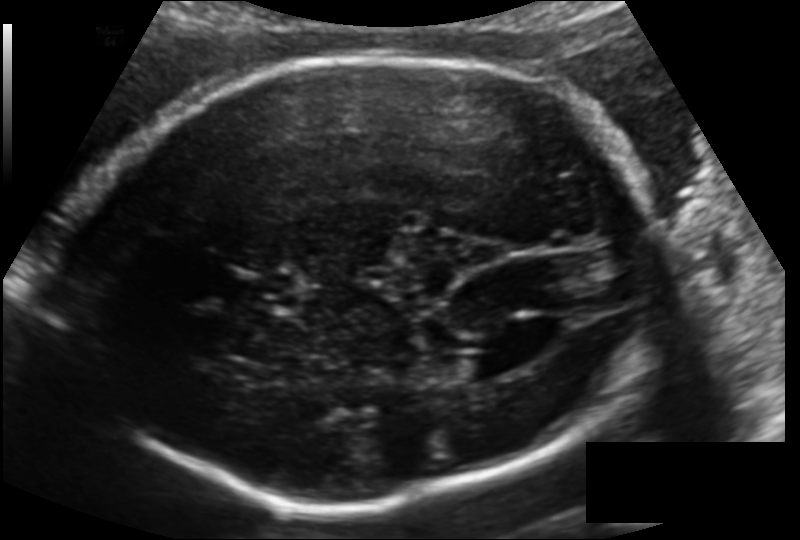
Fetal head ultrasound. Image width: 118.6 mm. Where is the fetal head?

Head bounding box: [61,57,662,507]